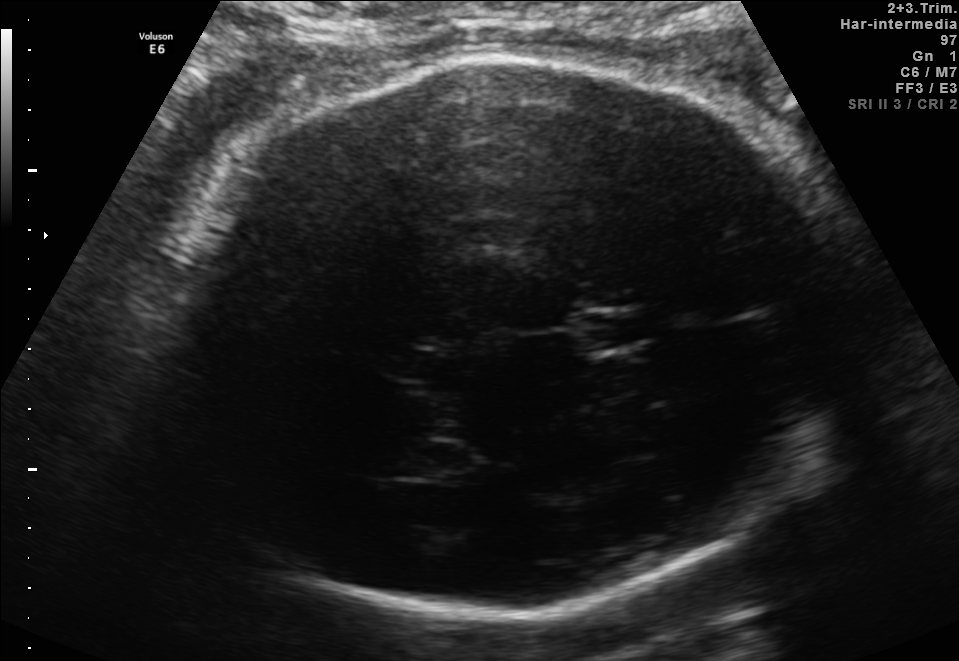
In this fetal brain, trans-thalamic plane, give the bounding box of the cavum septum pellucidum.

[579,307,663,352]